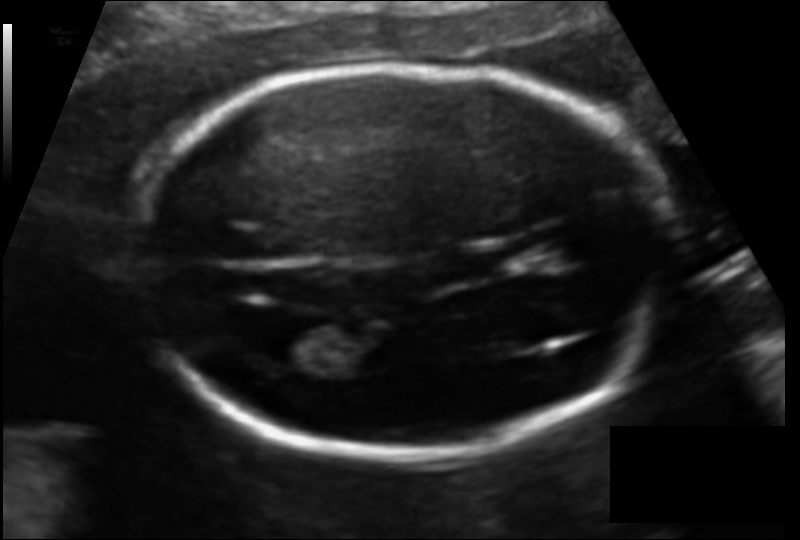
Fetal head ultrasound. Image width: 87.6 mm. Give [x1,y1,x2,y2] bounding boxes for each visible structure among: fetal head, CSP, LV.

Head: [132,65,675,454]
Lateral ventricle: [257,324,336,365]